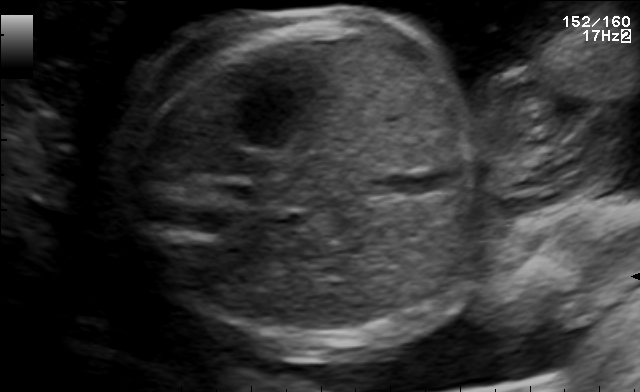
Identify the standard plane in this ultrasound image: fetal abdomen, fetal brain, fetal femur, fetal thorax, maternal cervix, or other. If it's fetal brain and one of the three standard brain planes (trans-thalamic, trans-cerebellum, trans-ventricular), name which.

Fetal abdomen